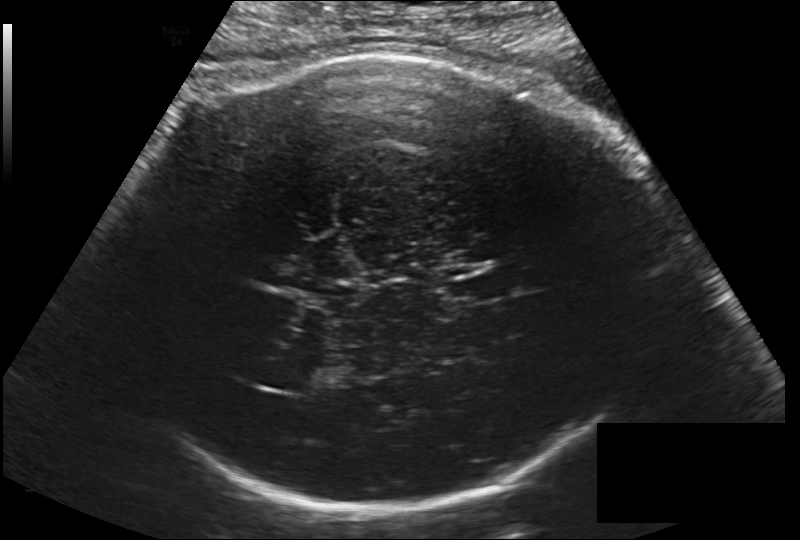
In this fetal head ultrasound, give bounding boxes for the head outline, cavum septum pellucidum (CSP), and lateral ventricle (LV), where visible. Image width: 162.2 mm.

Head: [113,50,658,508]
CSP: [439,268,508,312]
Lateral ventricle: [264,361,319,394]